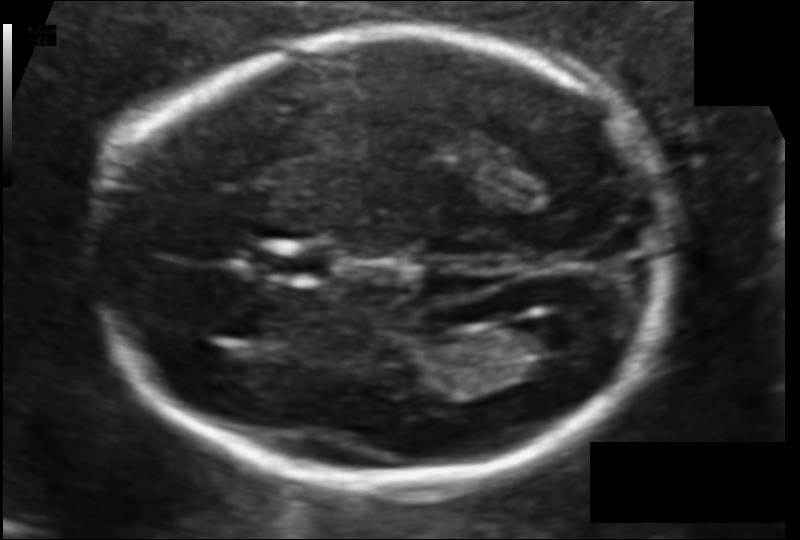
Fetal head ultrasound. Image width: 85.0 mm. Give [x1,y1,x2,y2] bounding boxes for each visible structure among: fetal head, CSP, LV.

Head: [98,32,670,485]
CSP: [251,245,329,284]
Lateral ventricle: [496,307,600,383]